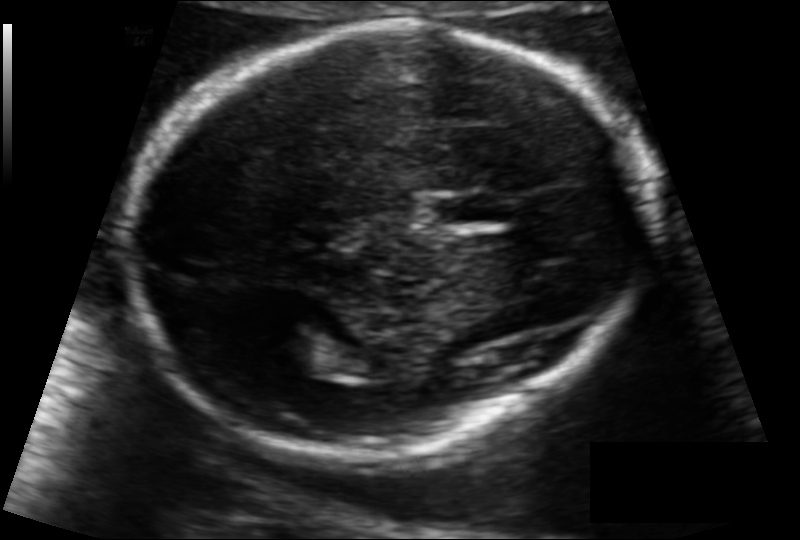
Fetal head ultrasound. Image width: 88.7 mm. Locate the fetal head and, if visible, the cavum septum pellucidum (CSP) and lateral ventricle (LV). Give bounding boxes as [x1,y1,x2,y2].

Head: [125,22,647,453]
CSP: [433,195,505,225]
Lateral ventricle: [270,334,330,377]